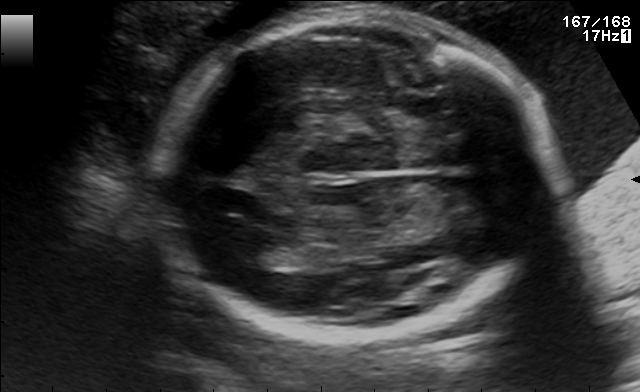
Fetal brain, trans-ventricular plane. Where is the fetal head?

Head bounding box: [151,4,565,345]